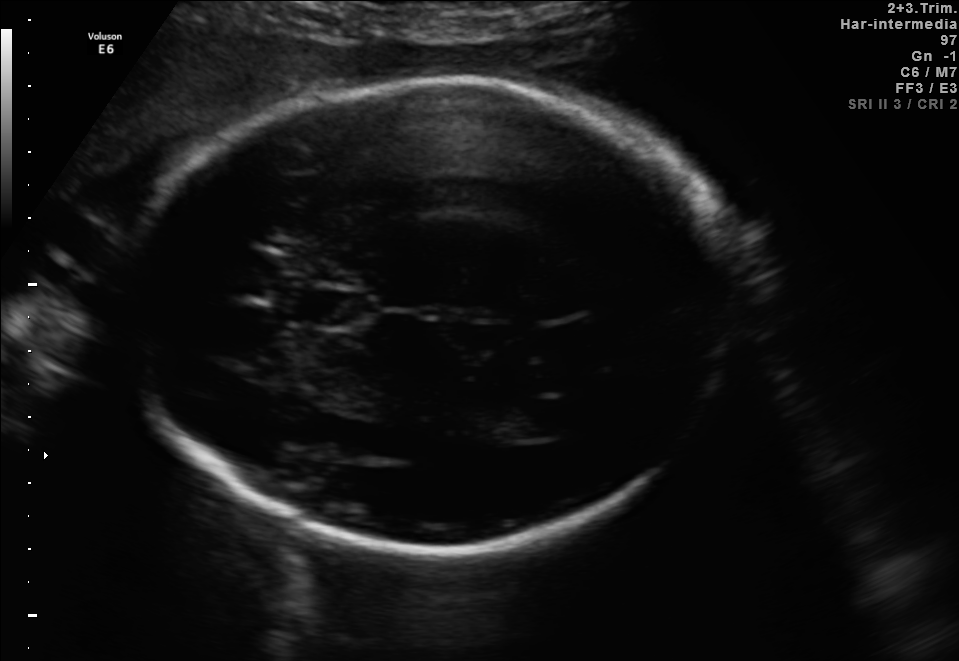
Fetal brain, trans-thalamic plane. Locate the fetal head.

Head: [123,78,734,551]